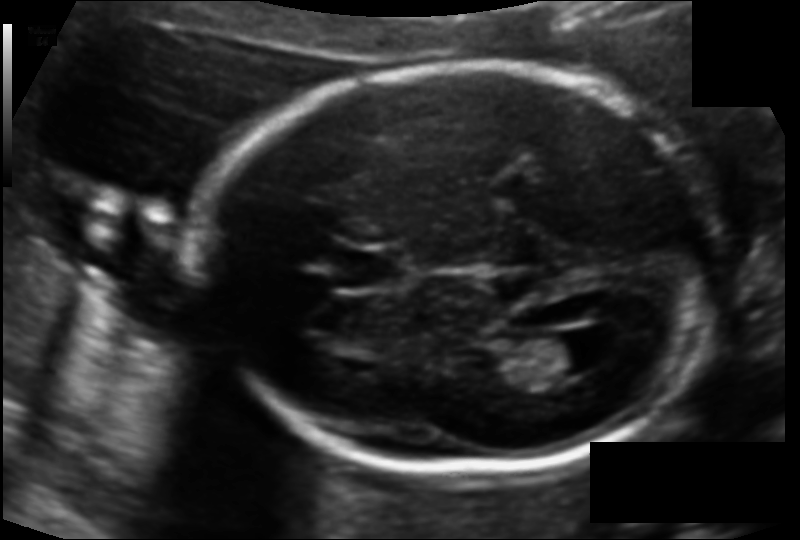
Fetal head ultrasound. Image width: 94.2 mm. Locate the cavum septum pellucidum.

CSP: [338,251,404,287]